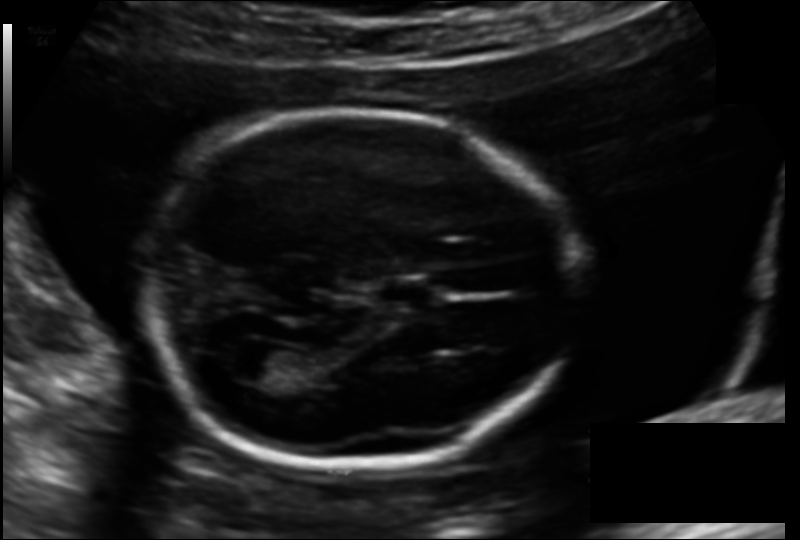
Fetal head ultrasound. Image width: 109.9 mm. Where is the fetal head?

Head bounding box: [153,114,569,477]